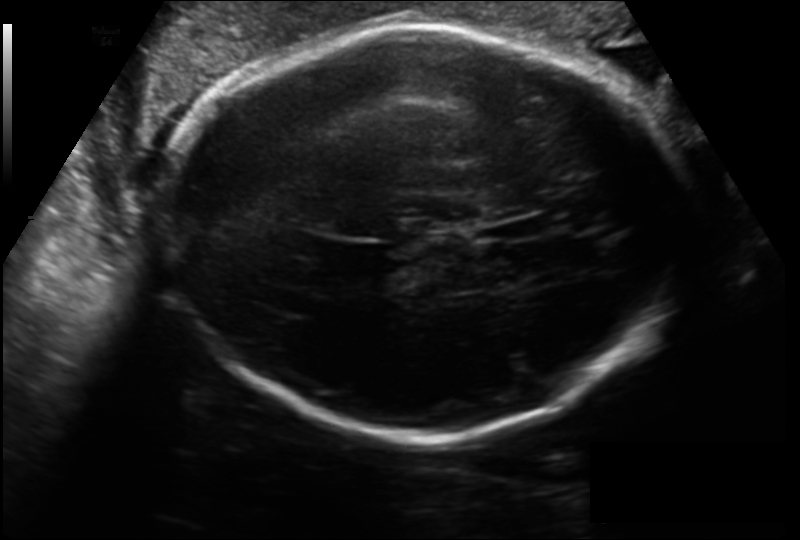
Estimate the fetal head circumference from this 2D ultrasound. Image width: 158.9 mm.

Head circumference: 298.6 mm.